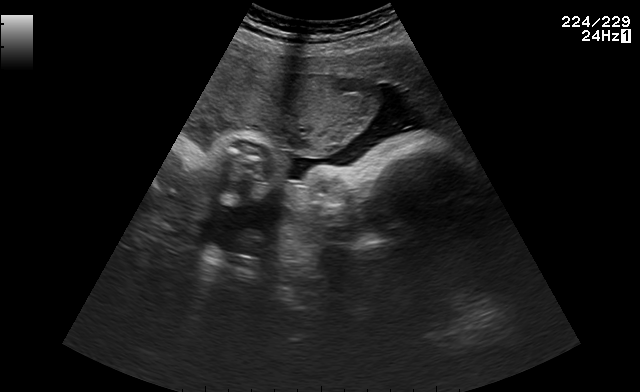
Identify the standard plane in this ultrasound image: fetal abdomen, fetal brain, fetal femur, fetal thorax, maternal cervix, or other. If it's fetal brain and one of the three standard brain planes (trans-thalamic, trans-cerebellum, trans-ventricular), name which.

Other